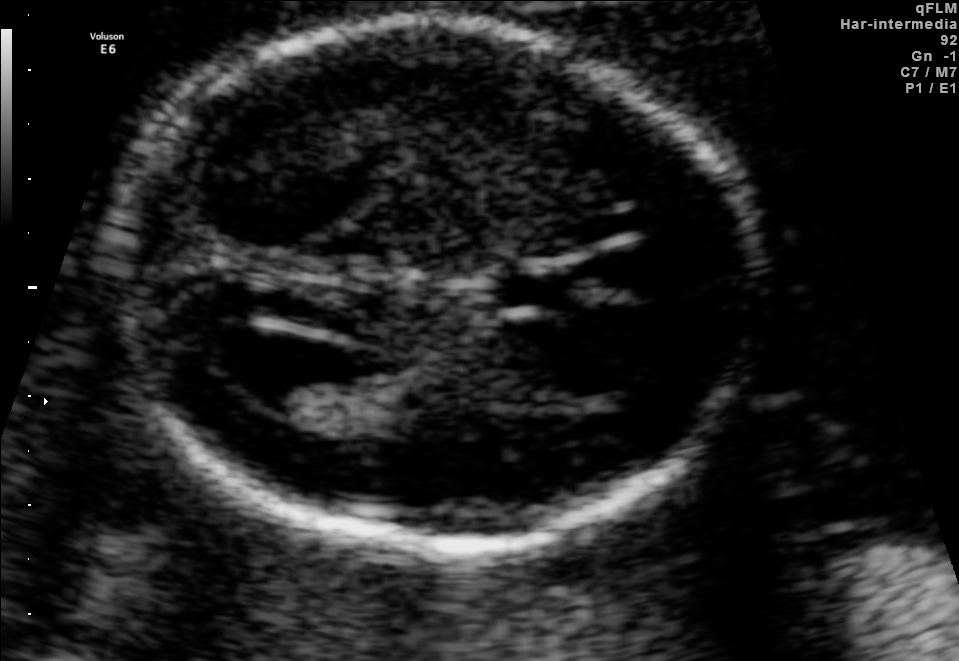
In this fetal brain, trans-ventricular plane, give the bounding box of the fetal head.

[91,9,778,566]